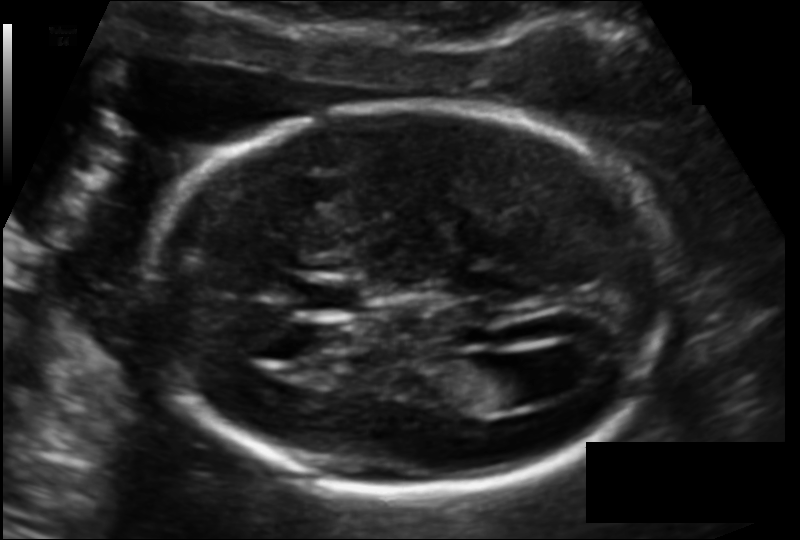
In this fetal head ultrasound, give the bounding box of the cavum septum pellucidum. Image width: 94.5 mm.

[299,277,364,314]